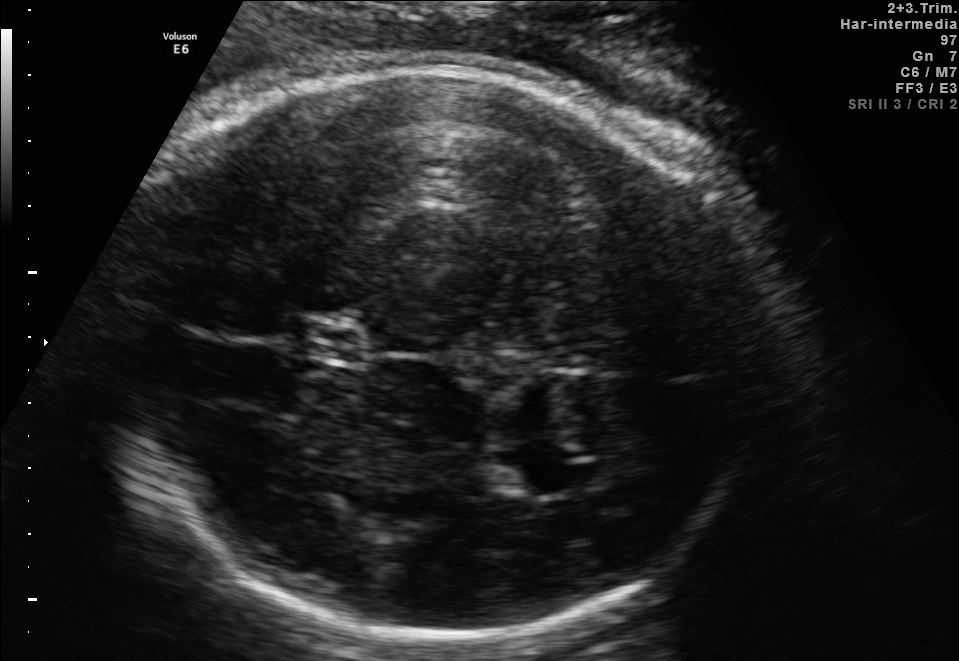
In this fetal brain, trans-thalamic plane, give the bounding box of the cavum septum pellucidum.

[290,317,364,363]